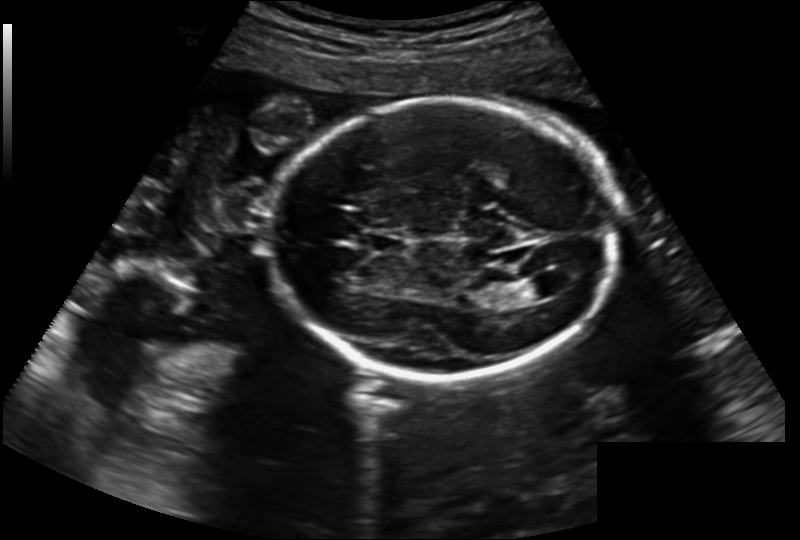
Estimate the fetal head circumference from this 2D ultrasound. Image width: 161.7 mm.

Head circumference: 204.6 mm.